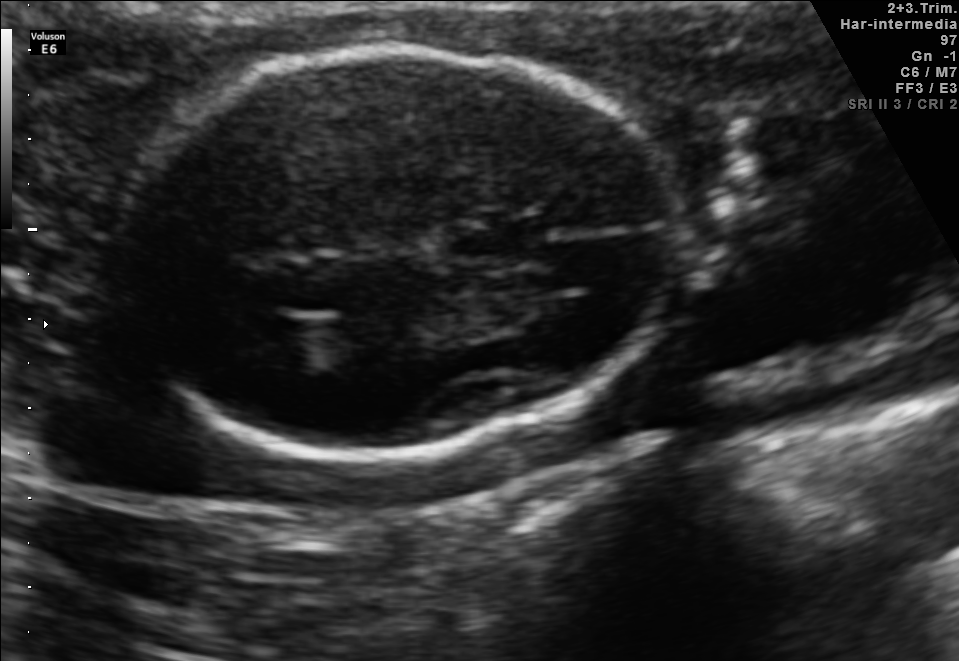
Fetal brain, trans-thalamic plane. Where is the cavum septum pellucidum?

CSP bounding box: [448,217,544,267]